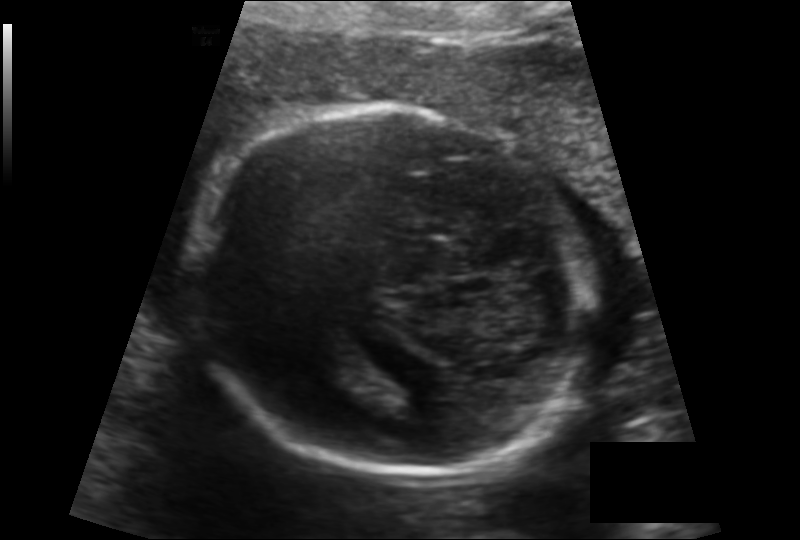
Fetal head ultrasound. Image width: 113.4 mm. Where is the fetal head?

Head bounding box: [189,106,593,473]